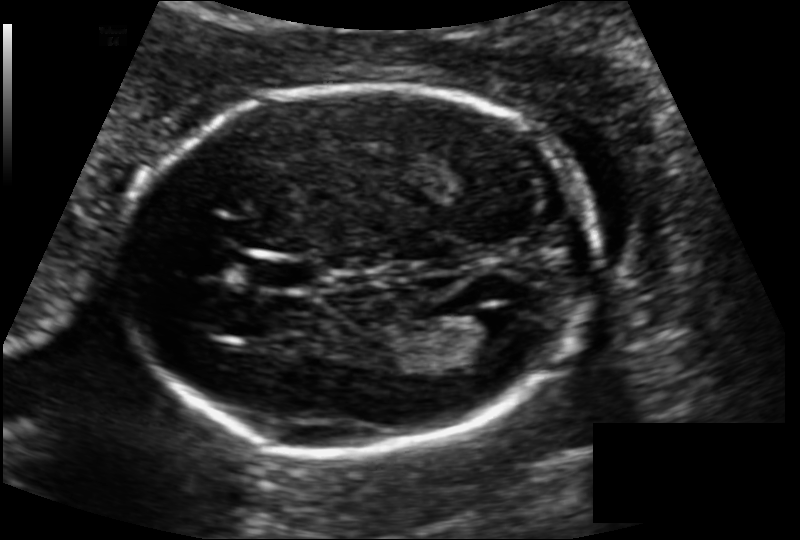
Fetal head ultrasound. Image width: 99.0 mm. Where is the cavum septum pellucidum?

CSP bounding box: [246,253,317,295]